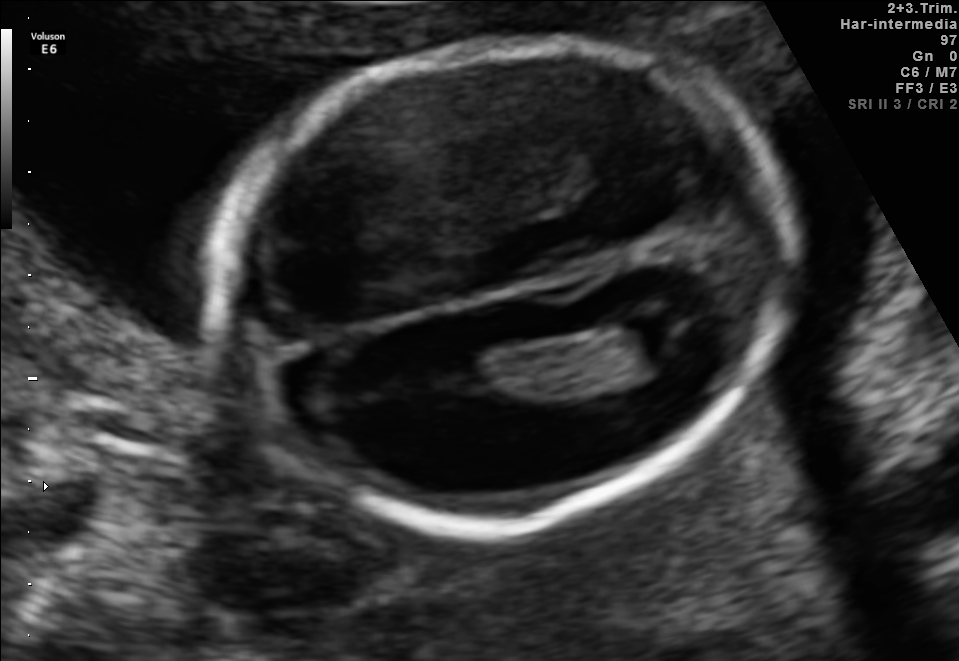
Fetal brain, trans-ventricular plane. Where is the fetal head?

Head bounding box: [206,26,807,541]